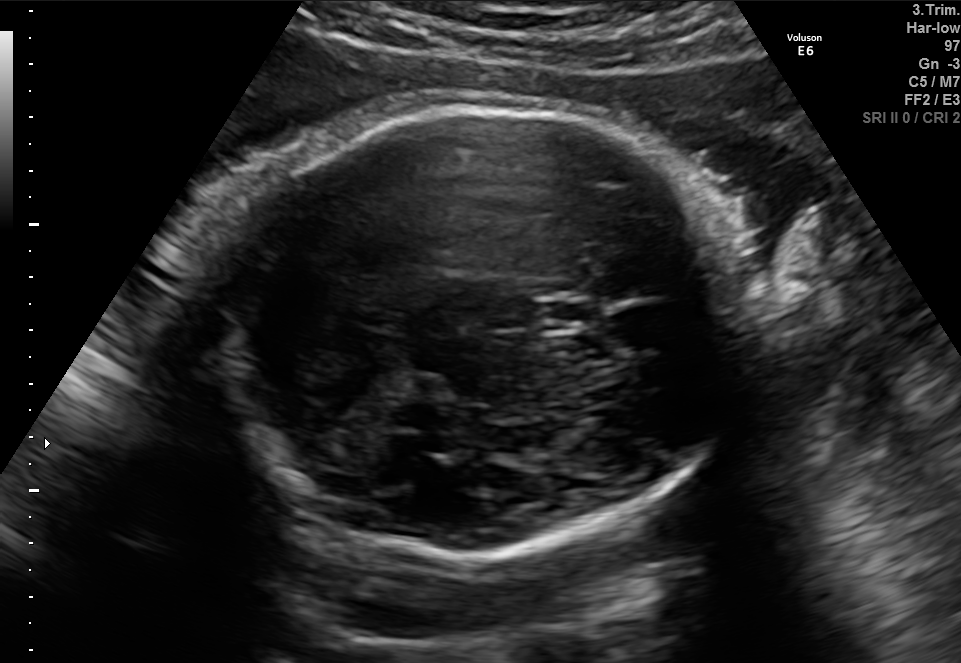
In this fetal brain, trans-thalamic plane, give bounding boxes for the head outline, cavum septum pellucidum (CSP), and lateral ventricle (LV), where visible.

Head: [218,105,755,558]
CSP: [534,299,596,330]